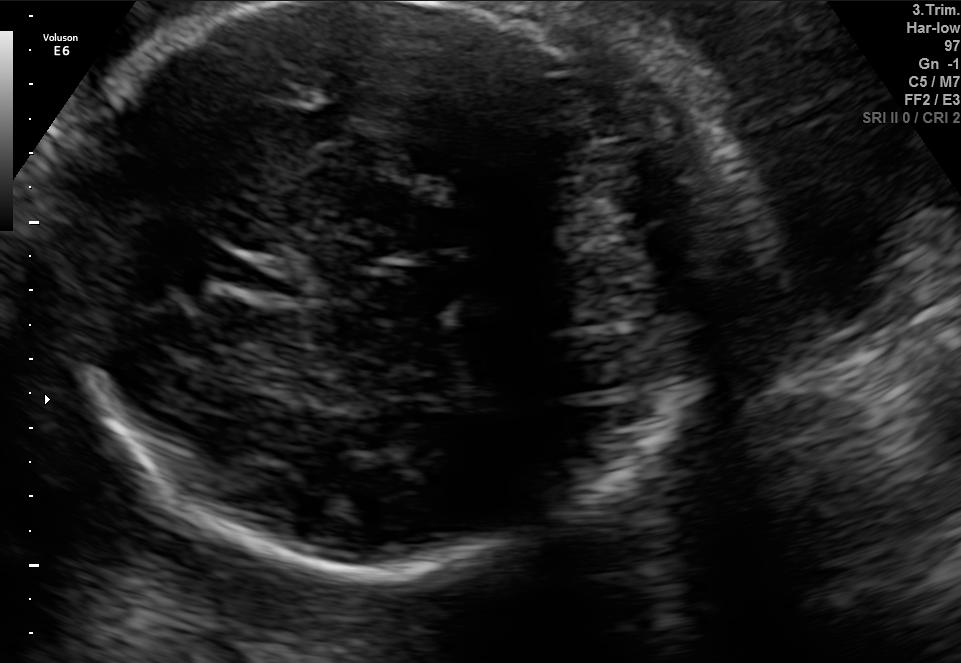
In this fetal brain, trans-cerebellum plane, give the bounding box of the fetal head.

[57,4,687,567]